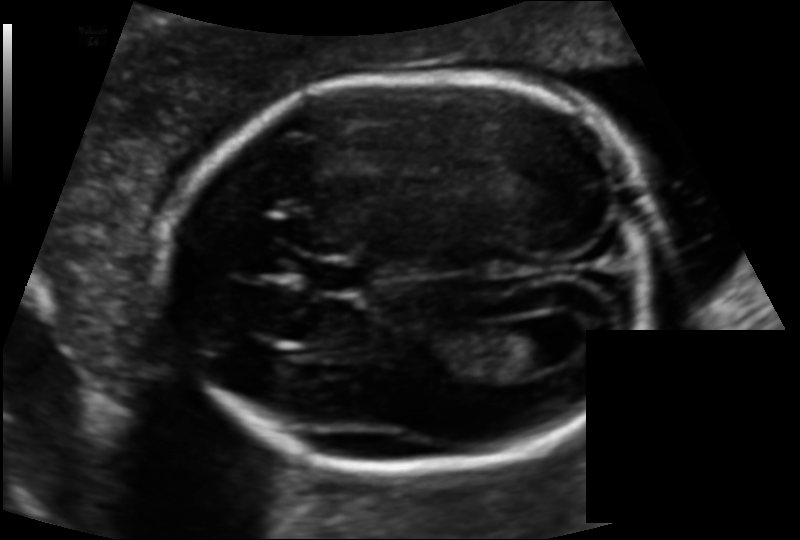
In this fetal head ultrasound, give the bounding box of the fetal head. Image width: 95.5 mm.

[165,74,655,473]